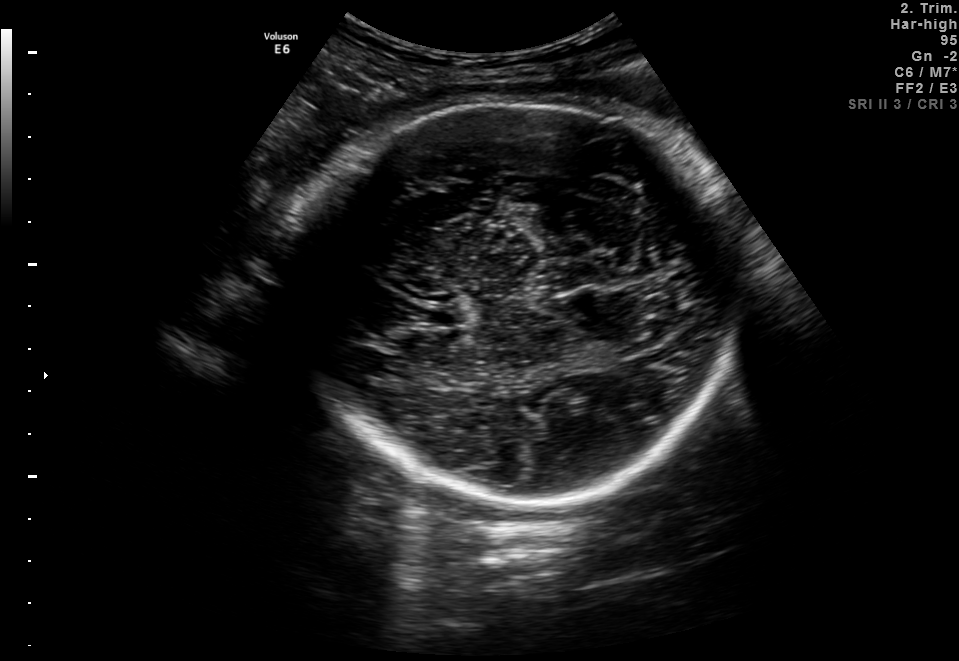
Fetal brain, trans-thalamic plane. Where is the fetal head?

Head bounding box: [286,100,735,503]